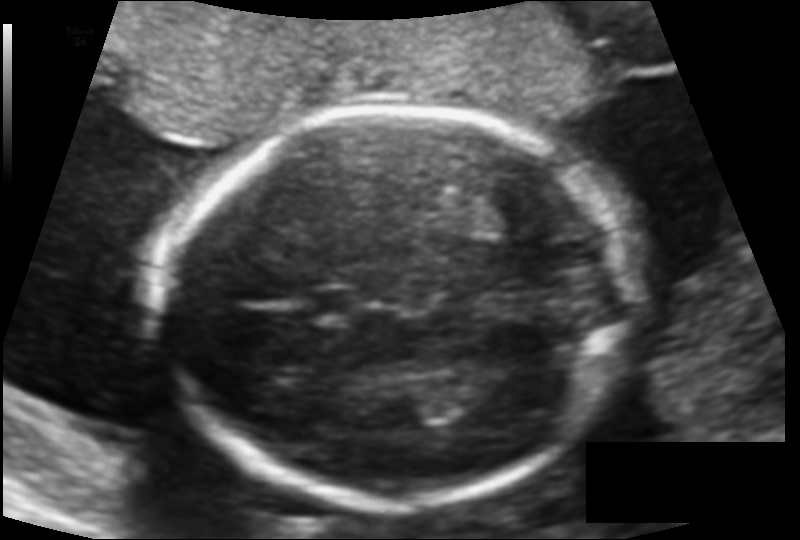
Estimate the fetal head circumference from this 2D ultrasound. Image width: 97.0 mm.

Head circumference: 169.7 mm.